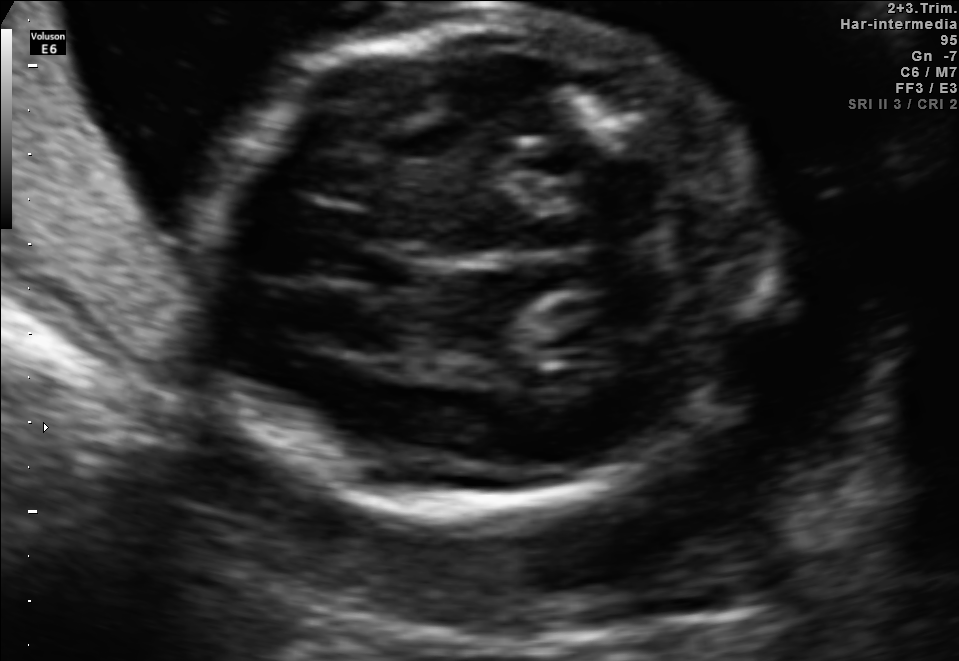
Classify this ultrasound image as one of these — fetal abdomen, fetal brain, fetal femur, fetal thorax, maternal cervix, or other. If it's fetal brain and one of the three standard brain planes (trans-thalamic, trans-cerebellum, trans-ventricular), name which.

Fetal brain (trans-cerebellum plane)